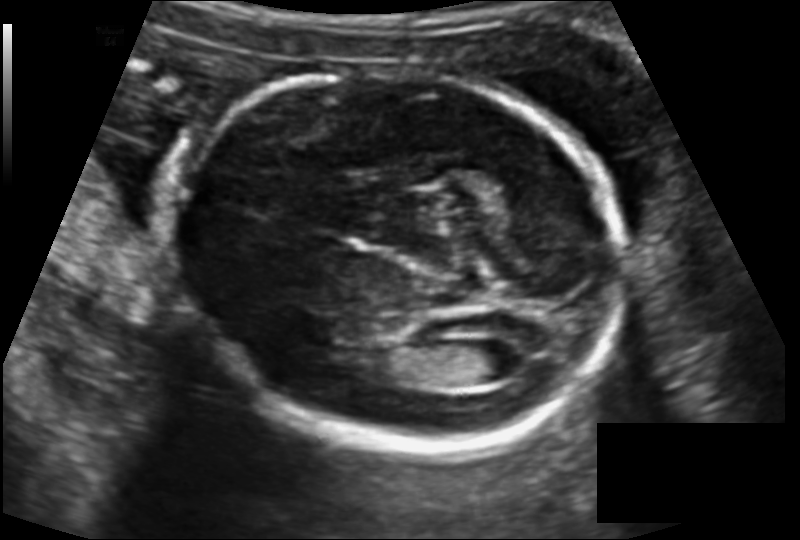
Estimate the fetal head circumference from this 2D ultrasound.

Head circumference: 173.9 mm (image width 103.4 mm).